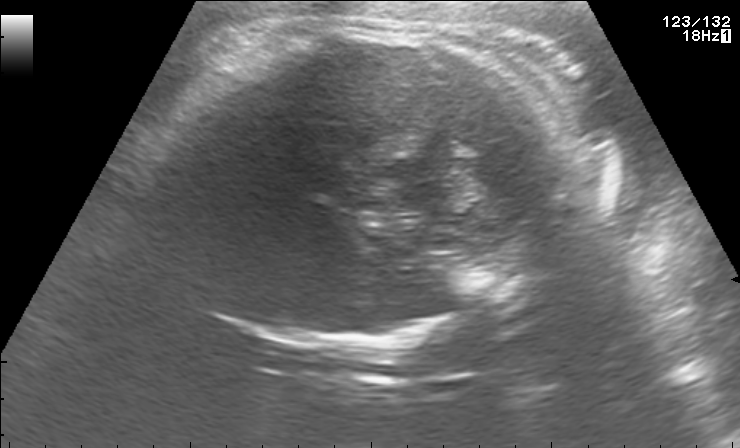
Which standard ultrasound plane is shown: fetal abdomen, fetal brain, fetal femur, fetal thorax, maternal cervix, or other? If it's fetal brain and one of the three standard brain planes (trans-thalamic, trans-cerebellum, trans-ventricular), name which.

Fetal brain